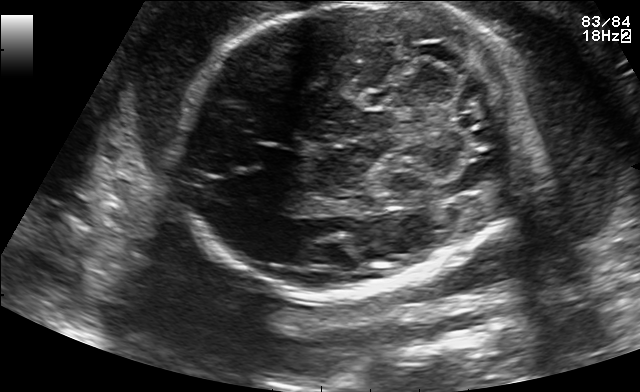
Fetal brain, trans-cerebellum plane. Give [x1,y1,x2,y2] bounding boxes for each visible structure among: fetal head, CSP, LV.

Head: [184,1,514,299]